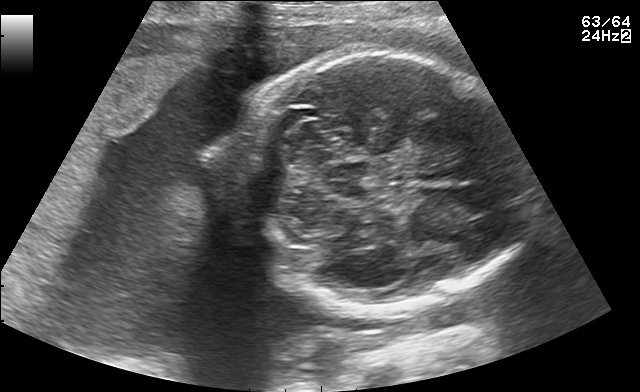
Classify this ultrasound image as one of these — fetal abdomen, fetal brain, fetal femur, fetal thorax, maternal cervix, or other. If it's fetal brain and one of the three standard brain planes (trans-thalamic, trans-cerebellum, trans-ventricular), name which.

Fetal brain (trans-cerebellum plane)